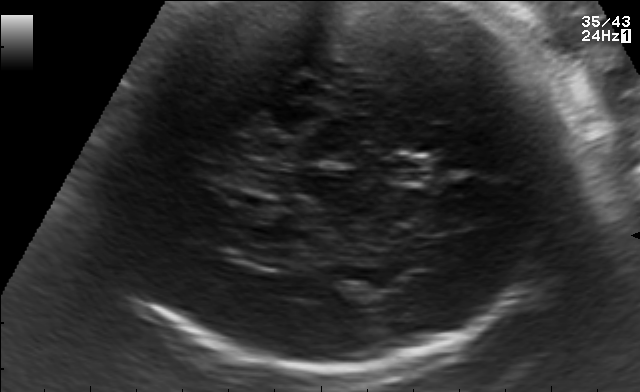
Fetal brain, trans-thalamic plane. Give [x1,y1,x2,y2] bounding boxes for each visible structure among: CSP, LV.

CSP: [386,158,431,182]